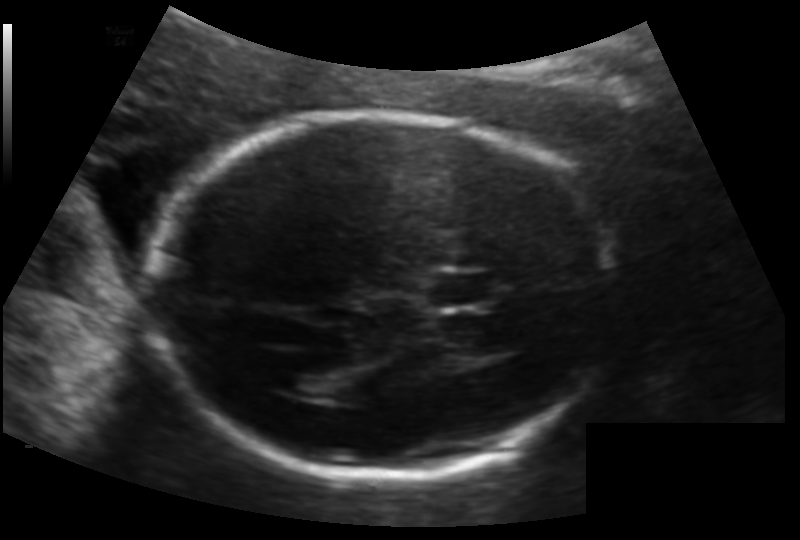
Measure the fetal head circumference shown in this ultrasound image. Image width: 106.4 mm.

Head circumference: 177.3 mm.